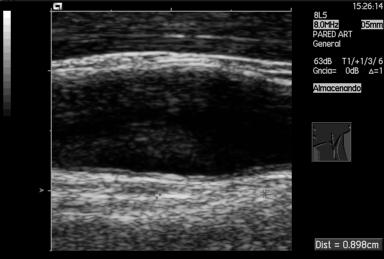
This is a 2D ultrasound frame. Does it show fetal abdomen, fetal brain, fetal femur, fetal thorax, maternal cervix, or other? If it's fetal brain and one of the three standard brain planes (trans-thalamic, trans-cerebellum, trans-ventricular), name which.

Other